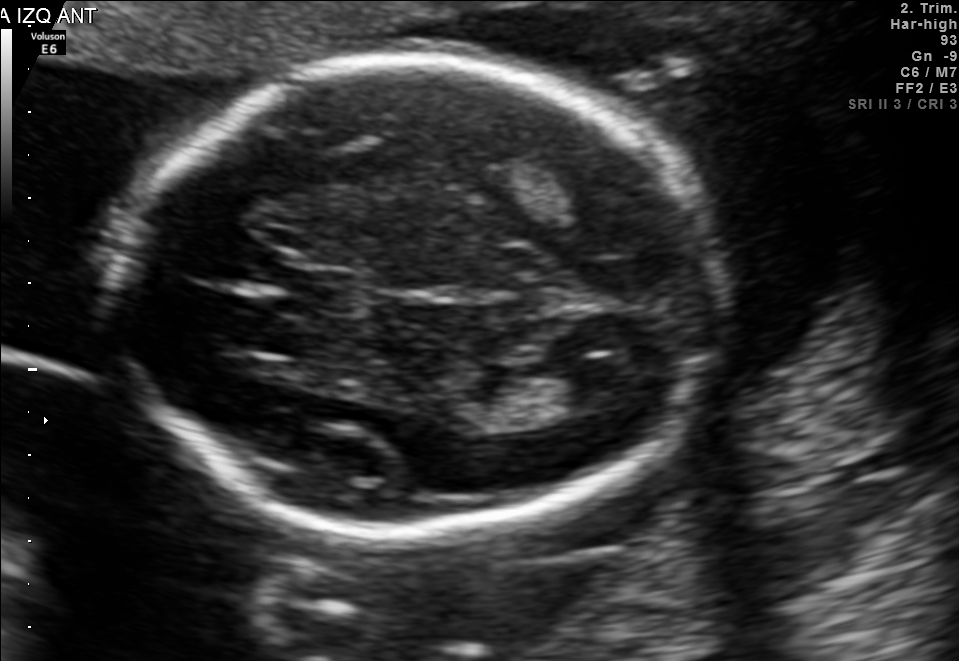
In this fetal brain, trans-thalamic plane, give the bounding box of the fetal head.

[110,61,711,528]